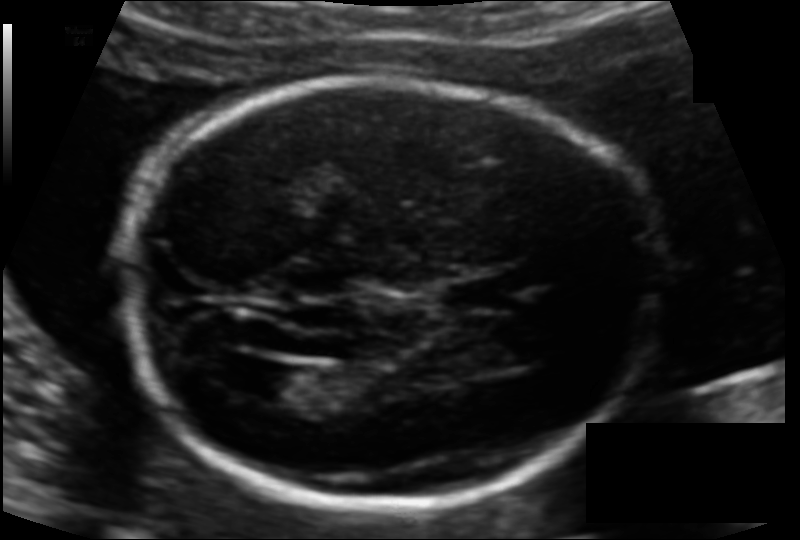
In this fetal head ultrasound, give bounding boxes for the head outline, cavum septum pellucidum (CSP), and lateral ventricle (LV), where visible. Image width: 90.3 mm.

Head: [121,80,662,506]
CSP: [435,278,505,313]
Lateral ventricle: [249,359,324,409]